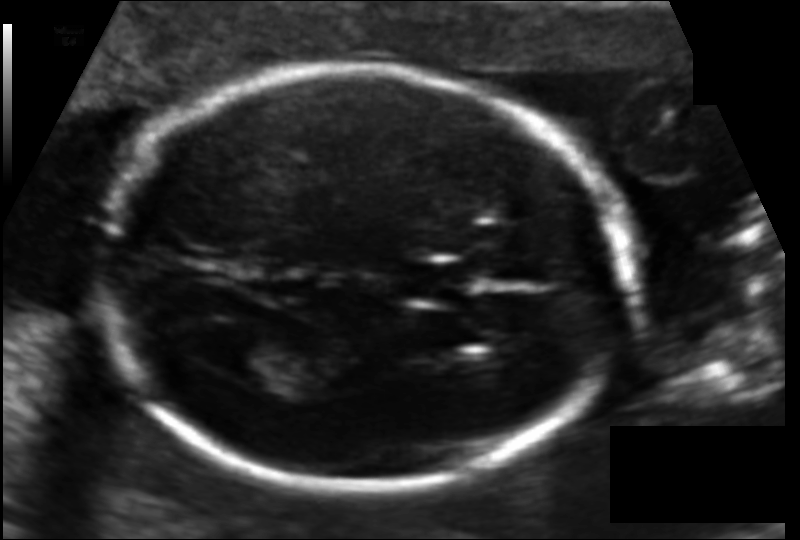
Fetal head ultrasound. Image width: 91.0 mm. Locate the cavum septum pellucidum.

CSP: [402,257,475,305]